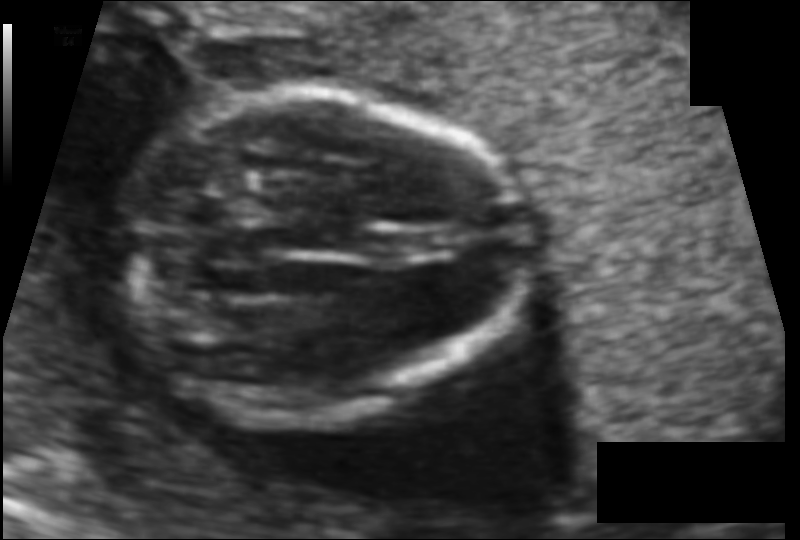
Fetal head ultrasound. Image width: 71.6 mm. Give [x1,y1,x2,y2] bounding boxes for each visible structure among: fetal head, CSP, LV.

Head: [124,91,524,422]
CSP: [372,230,438,261]